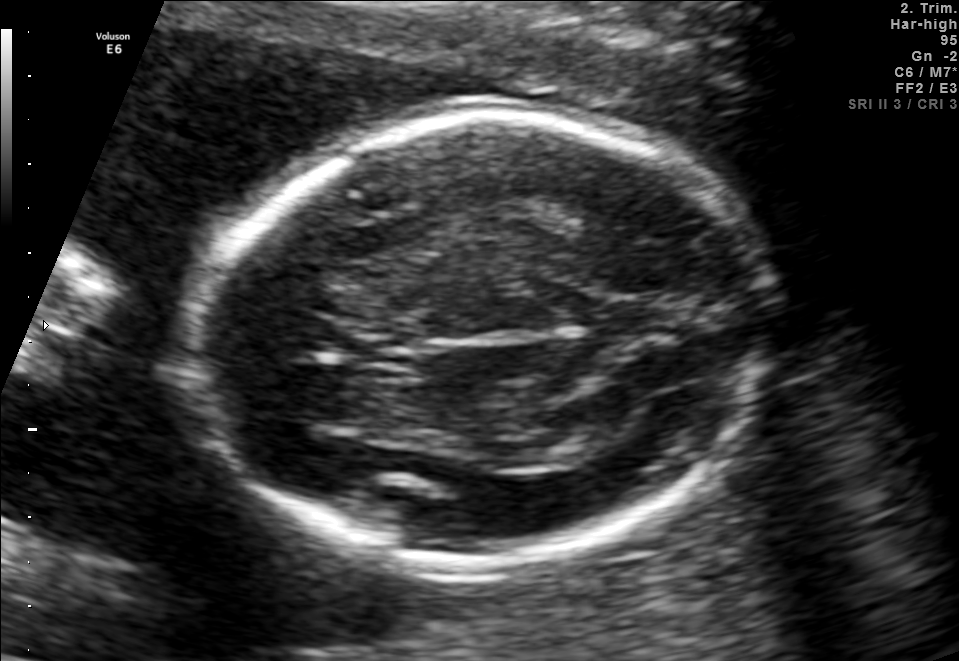
Fetal brain, trans-thalamic plane. Locate the fetal head.

Head: [187,114,770,567]